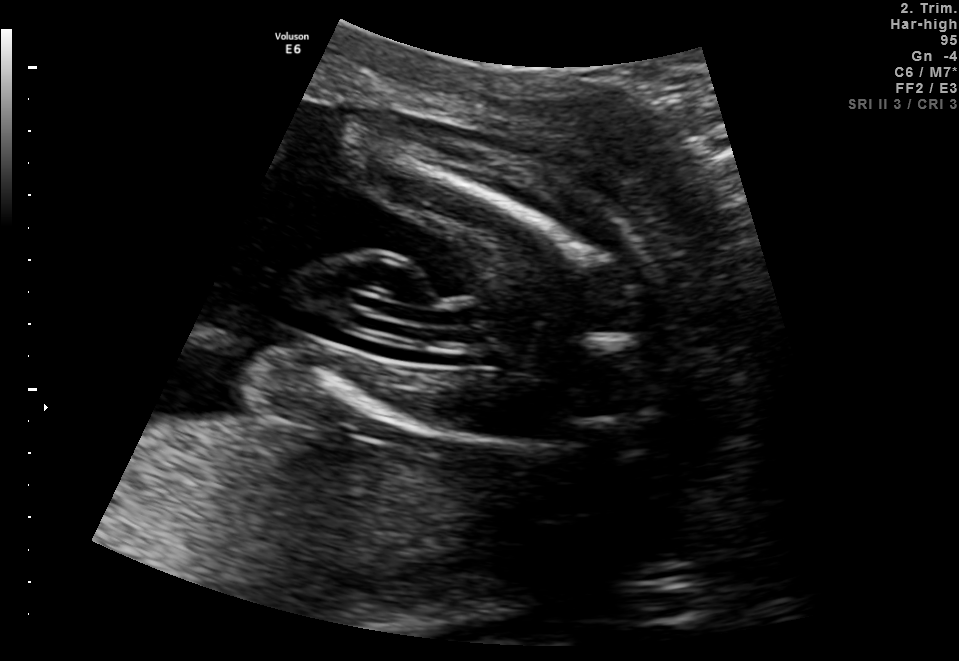
Which standard ultrasound plane is shown: fetal abdomen, fetal brain, fetal femur, fetal thorax, maternal cervix, or other? If it's fetal brain and one of the three standard brain planes (trans-thalamic, trans-cerebellum, trans-ventricular), name which.

Fetal femur